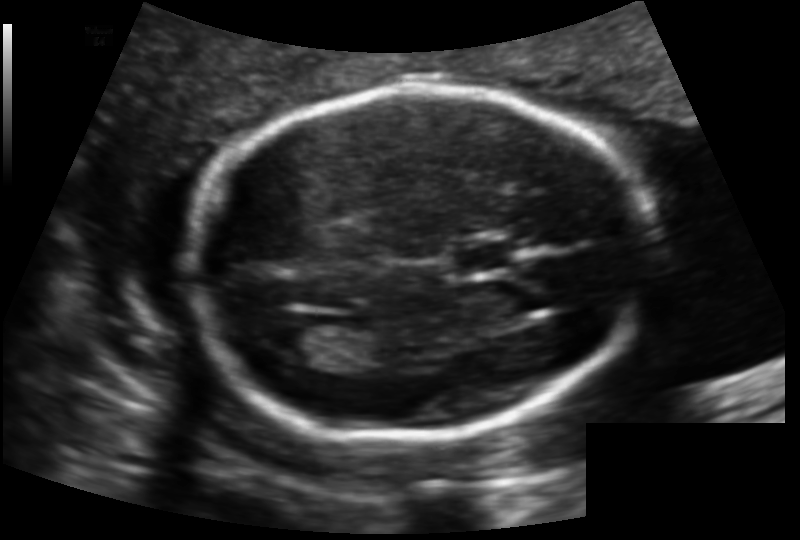
Estimate the fetal head circumference from this 2D ultrasound. Image width: 103.4 mm.

Head circumference: 169.7 mm.